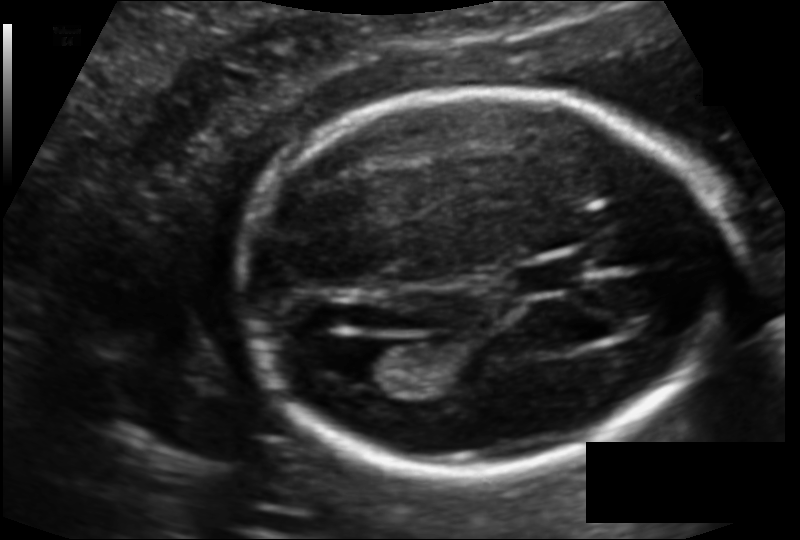
Estimate the fetal head circumference from this 2D ultrasound.

Head circumference: 169.5 mm (image width 96.9 mm).